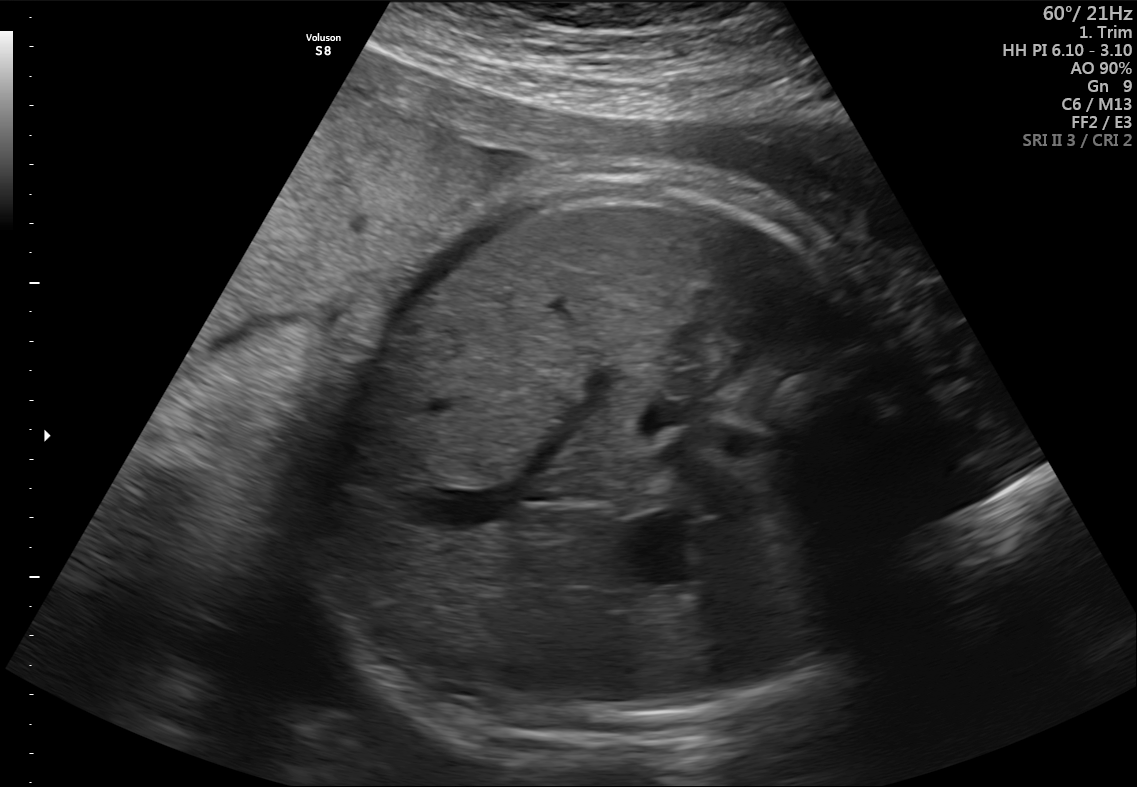
This is a 2D ultrasound frame. Does it show fetal abdomen, fetal brain, fetal femur, fetal thorax, maternal cervix, or other? If it's fetal brain and one of the three standard brain planes (trans-thalamic, trans-cerebellum, trans-ventricular), name which.

Fetal abdomen